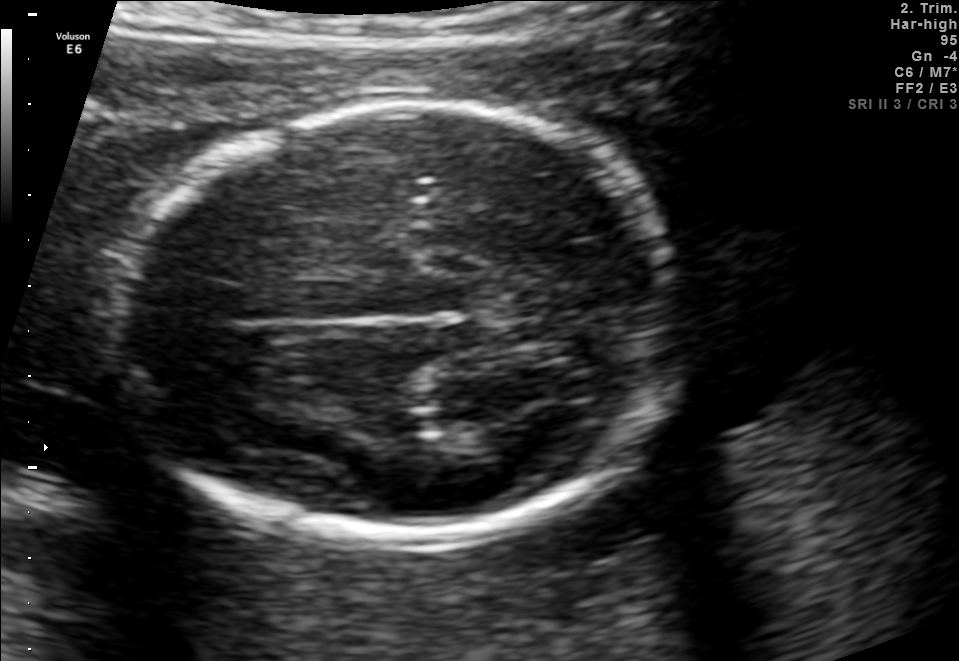
Fetal brain, trans-thalamic plane. Give [x1,y1,x2,y2] bounding boxes for each visible structure among: fetal head, CSP, LV.

Head: [115,107,678,540]
Lateral ventricle: [465,411,549,458]